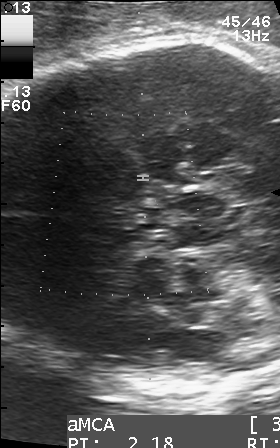
Which standard ultrasound plane is shown: fetal abdomen, fetal brain, fetal femur, fetal thorax, maternal cervix, or other? If it's fetal brain and one of the three standard brain planes (trans-thalamic, trans-cerebellum, trans-ventricular), name which.

Other